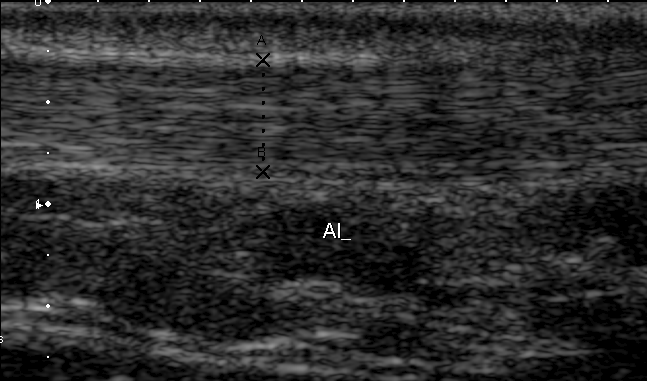
Identify the standard plane in this ultrasound image: fetal abdomen, fetal brain, fetal femur, fetal thorax, maternal cervix, or other. If it's fetal brain and one of the three standard brain planes (trans-thalamic, trans-cerebellum, trans-ventricular), name which.

Other